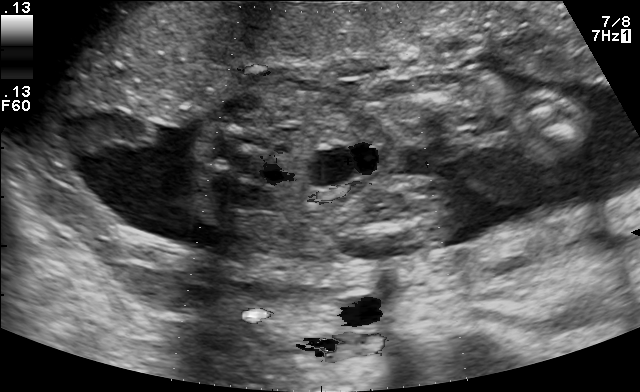
Classify this ultrasound image as one of these — fetal abdomen, fetal brain, fetal femur, fetal thorax, maternal cervix, or other. If it's fetal brain and one of the three standard brain planes (trans-thalamic, trans-cerebellum, trans-ventricular), name which.

Other